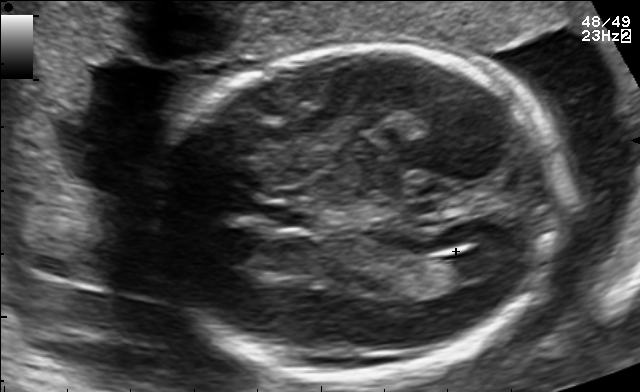
Fetal brain, trans-ventricular plane. Locate the cavum septum pellucidum.

CSP: [253,198,322,235]